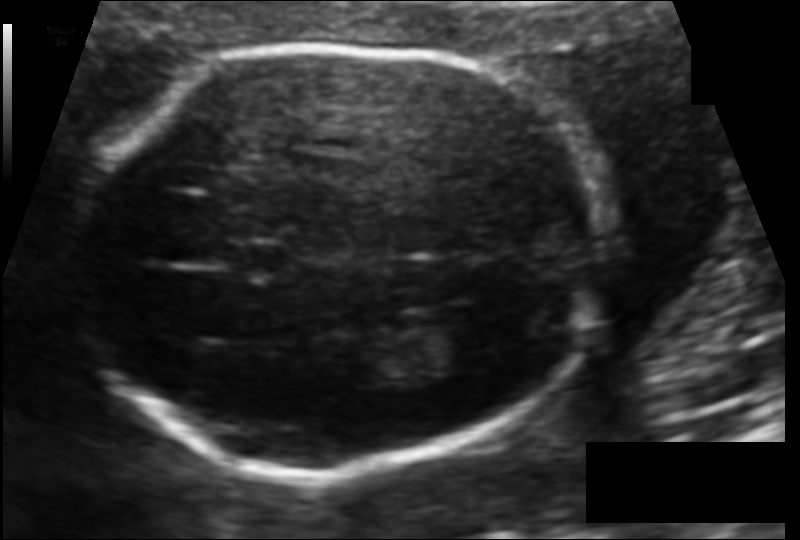
In this fetal head ultrasound, give the bounding box of the lateral ventricle. Image width: 86.3 mm.

[436,312,523,373]